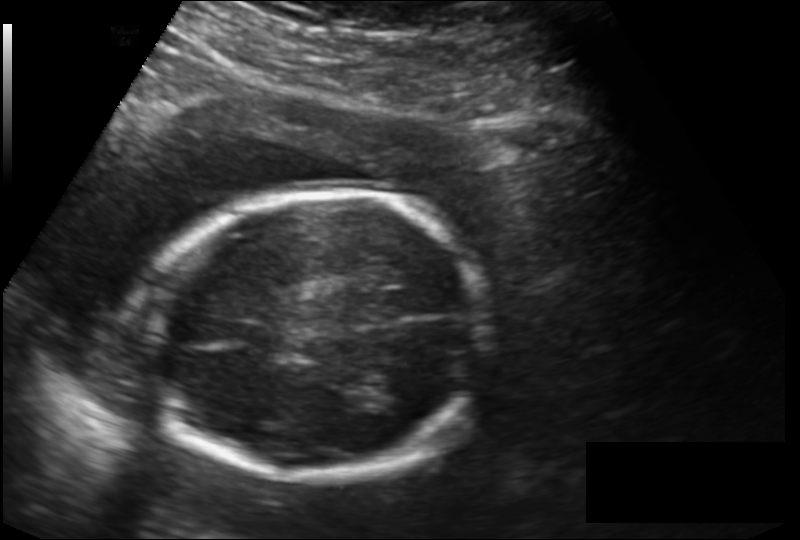
From this fetal ultrasound, estimate the head circumference (image width 133.1 mm).

Head circumference: 173.1 mm.